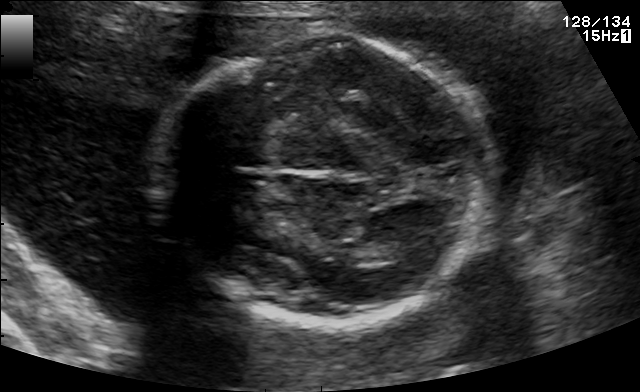
Fetal brain, trans-thalamic plane. Give [x1,y1,x2,y2] bounding boxes for each visible structure among: fetal head, CSP, LV.

Head: [153,38,495,323]
Lateral ventricle: [369,235,427,266]